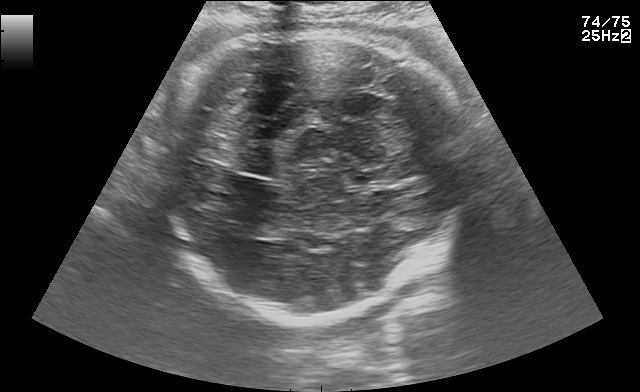
In this fetal brain, trans-thalamic plane, give bounding boxes for the head outline, cavum septum pellucidum (CSP), and lateral ventricle (LV), where visible.

Head: [158,32,468,320]